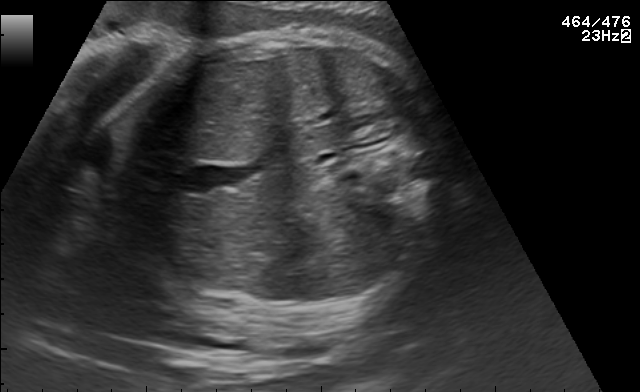
Which standard ultrasound plane is shown: fetal abdomen, fetal brain, fetal femur, fetal thorax, maternal cervix, or other? If it's fetal brain and one of the three standard brain planes (trans-thalamic, trans-cerebellum, trans-ventricular), name which.

Fetal brain